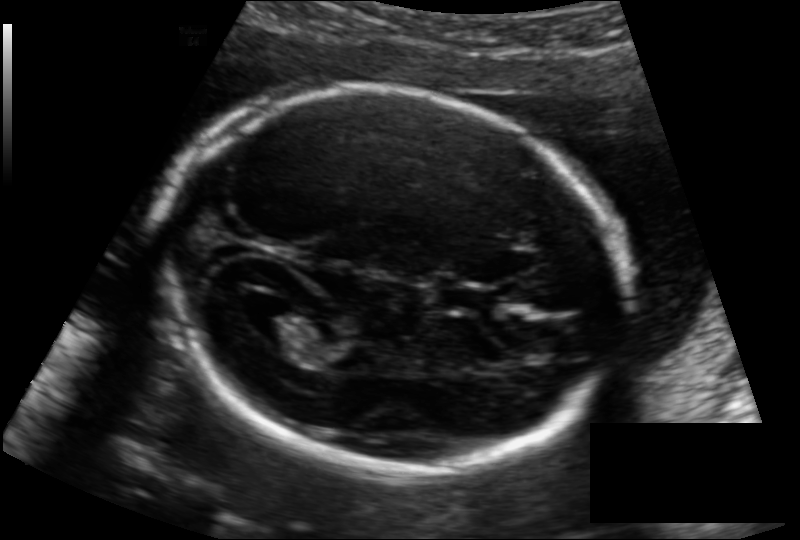
In this fetal head ultrasound, give the bounding box of the cavum septum pellucidum. Image width: 106.5 mm.

[439,283,499,315]